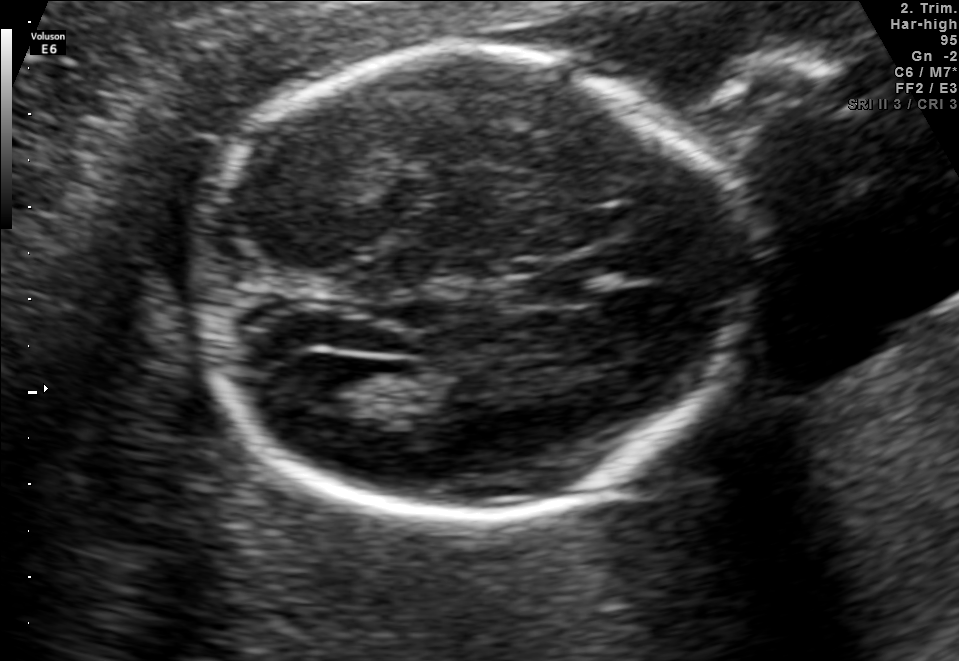
In this fetal brain, trans-ventricular plane, give bounding boxes for the head outline, cavum septum pellucidum (CSP), and lateral ventricle (LV), where visible.

Head: [187,38,762,527]
CSP: [501,274,589,305]
Lateral ventricle: [286,349,376,419]